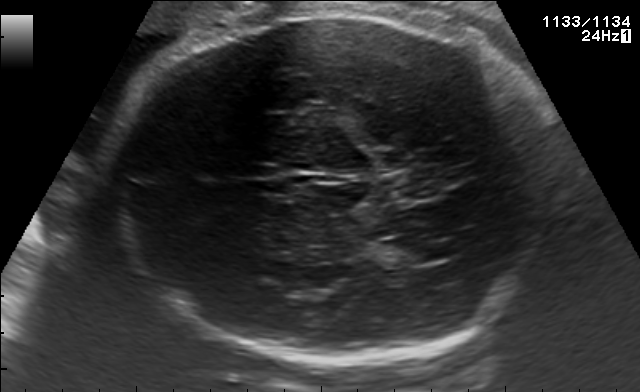
Fetal brain, trans-ventricular plane. Give [x1,y1,x2,y2] bounding boxes for each visible structure among: fetal head, CSP, LV.

Head: [108,11,565,365]